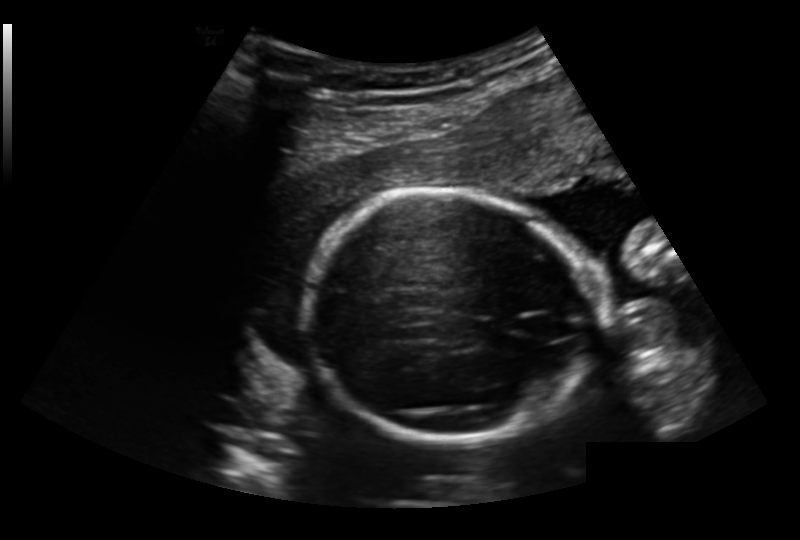
Fetal head ultrasound. Image width: 152.5 mm. Locate the fetal head and, if visible, the cavum septum pellucidum (CSP) and lateral ventricle (LV). Give bounding boxes as [x1,y1,x2,y2].

Head: [304,190,592,444]